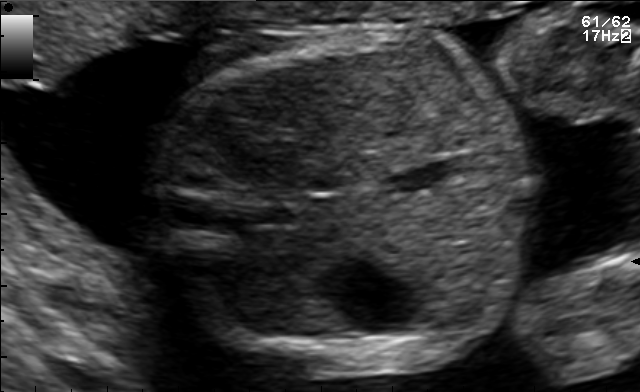
Identify the standard plane in this ultrasound image: fetal abdomen, fetal brain, fetal femur, fetal thorax, maternal cervix, or other. If it's fetal brain and one of the three standard brain planes (trans-thalamic, trans-cerebellum, trans-ventricular), name which.

Fetal abdomen